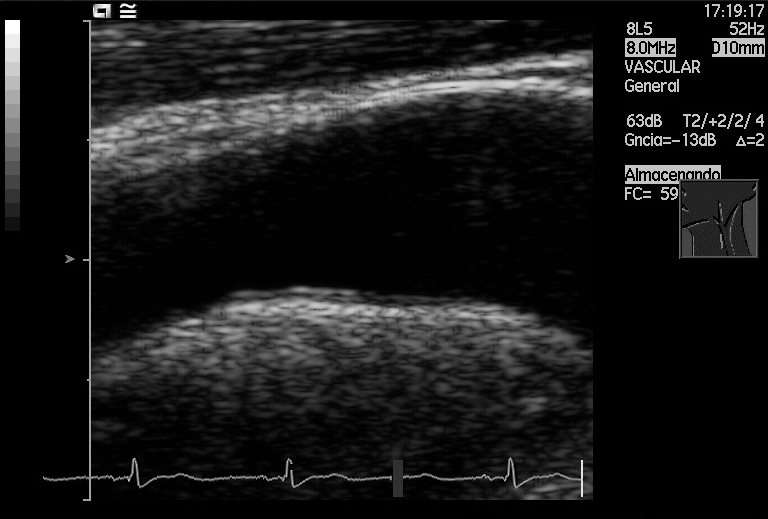
Identify the standard plane in this ultrasound image: fetal abdomen, fetal brain, fetal femur, fetal thorax, maternal cervix, or other. If it's fetal brain and one of the three standard brain planes (trans-thalamic, trans-cerebellum, trans-ventricular), name which.

Other